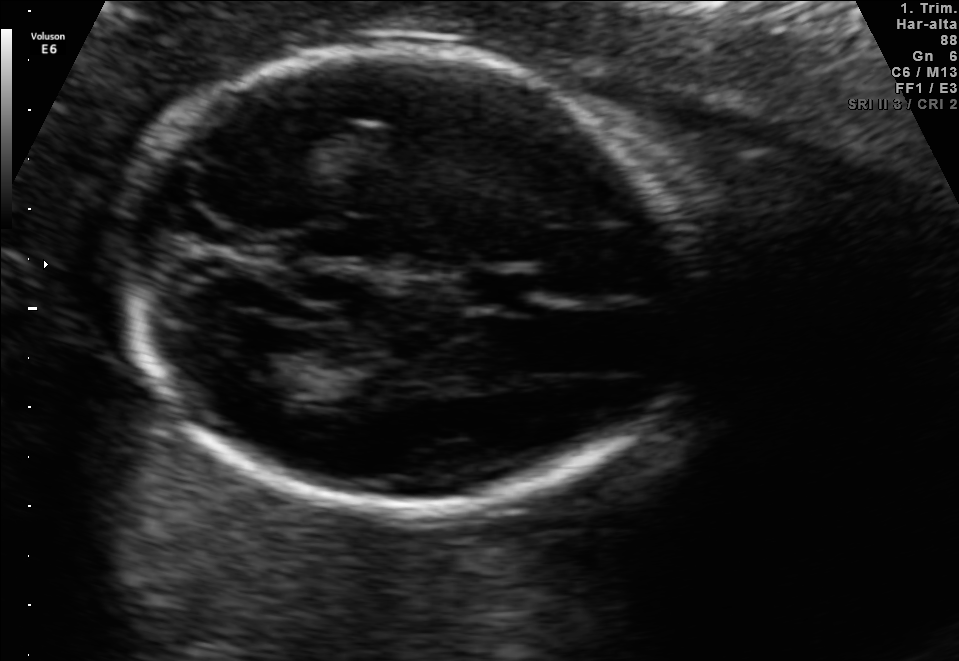
In this fetal brain, trans-thalamic plane, give bounding boxes for the head outline, cavum septum pellucidum (CSP), and lateral ventricle (LV), where visible.

Head: [111,47,702,512]
CSP: [464,273,531,307]
Lateral ventricle: [227,339,321,404]